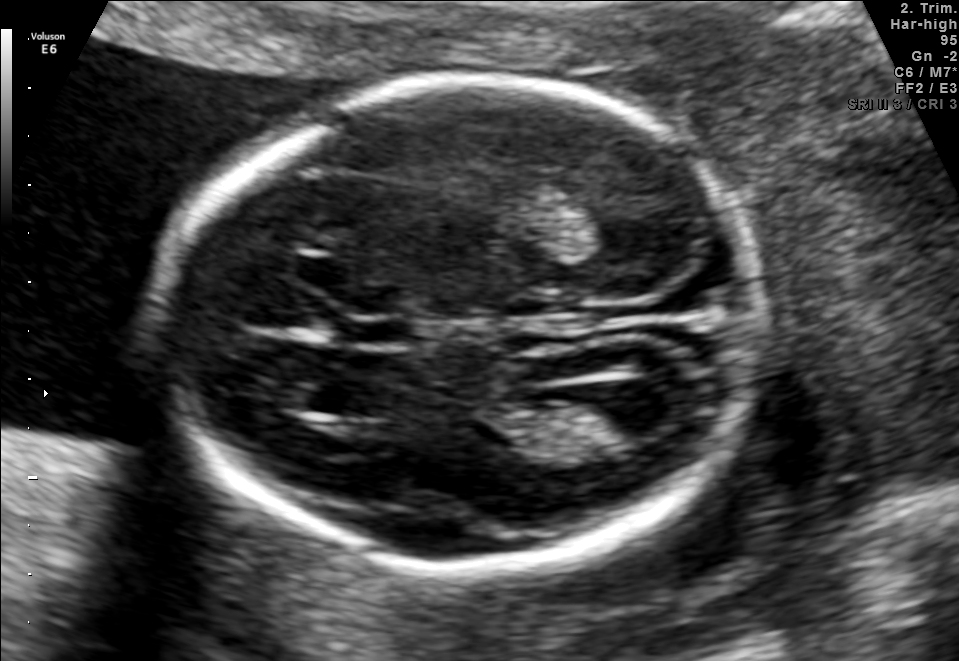
In this fetal brain, trans-ventricular plane, give bounding boxes for the head outline, cavum septum pellucidum (CSP), and lateral ventricle (LV), where visible.

Head: [145,71,780,580]
CSP: [334,314,423,347]
Lateral ventricle: [578,368,686,454]